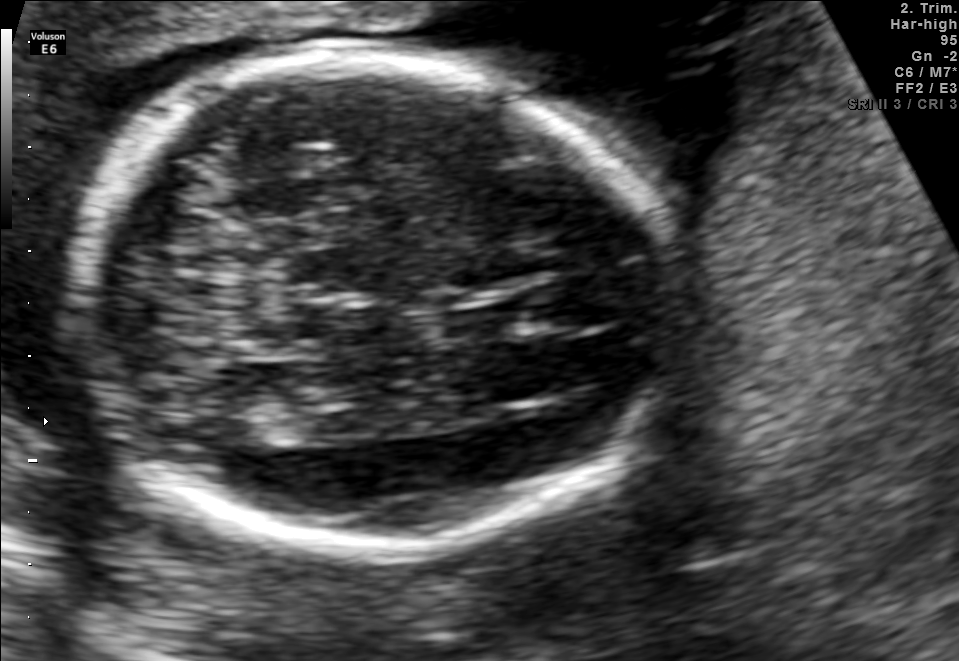
In this fetal brain, trans-thalamic plane, give the bounding box of the fetal head.

[71,56,688,555]